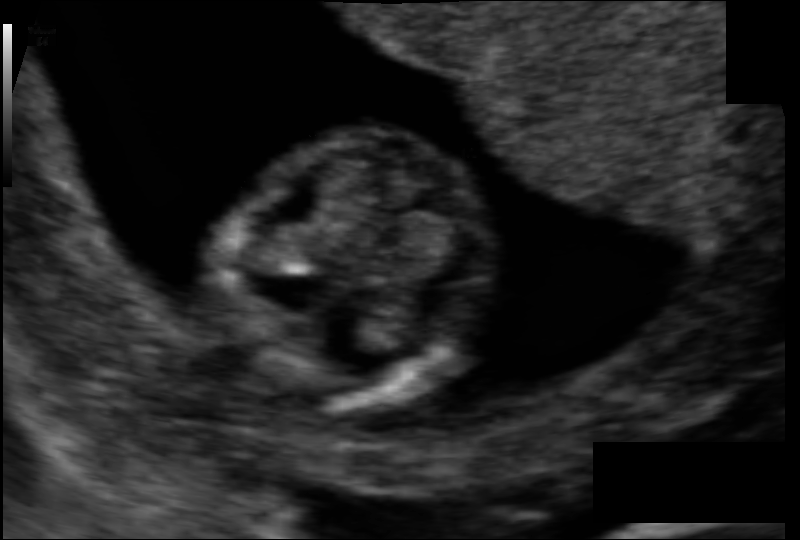
From this fetal ultrasound, estimate the head circumference (image width 61.7 mm).

Head circumference: 69.6 mm.